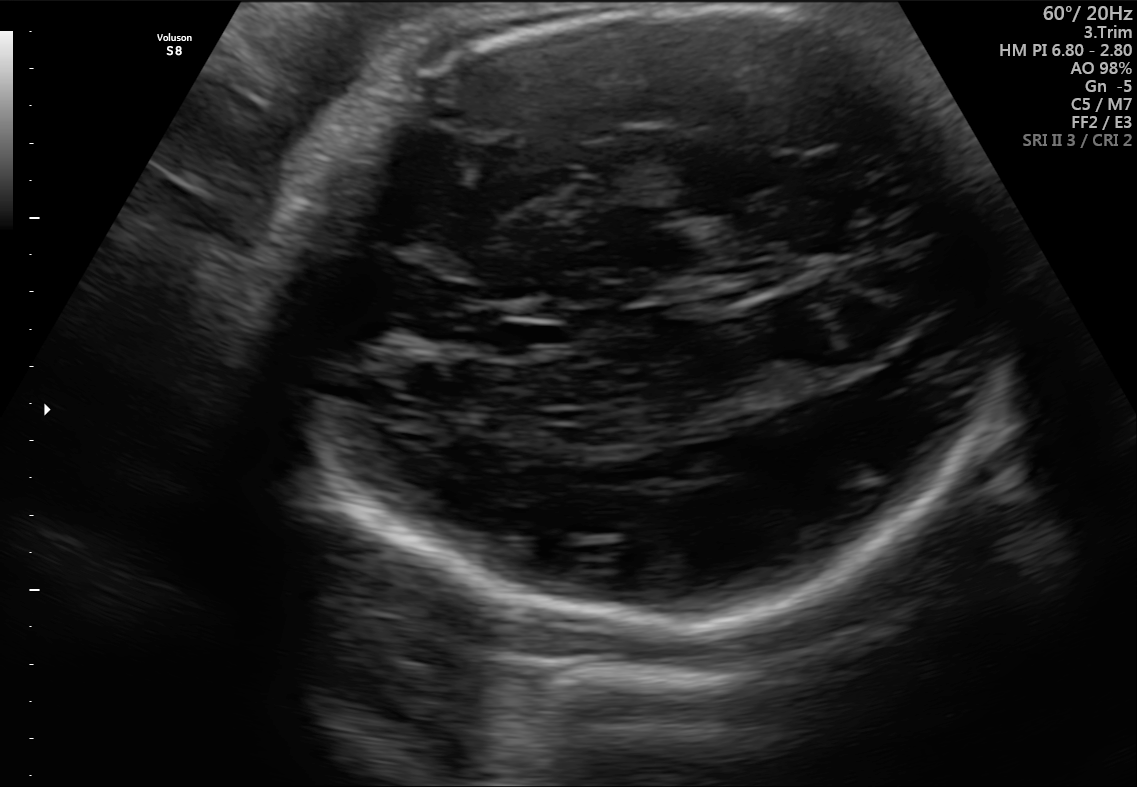
In this fetal brain, trans-thalamic plane, give the bounding box of the fetal head.

[268,6,1016,624]